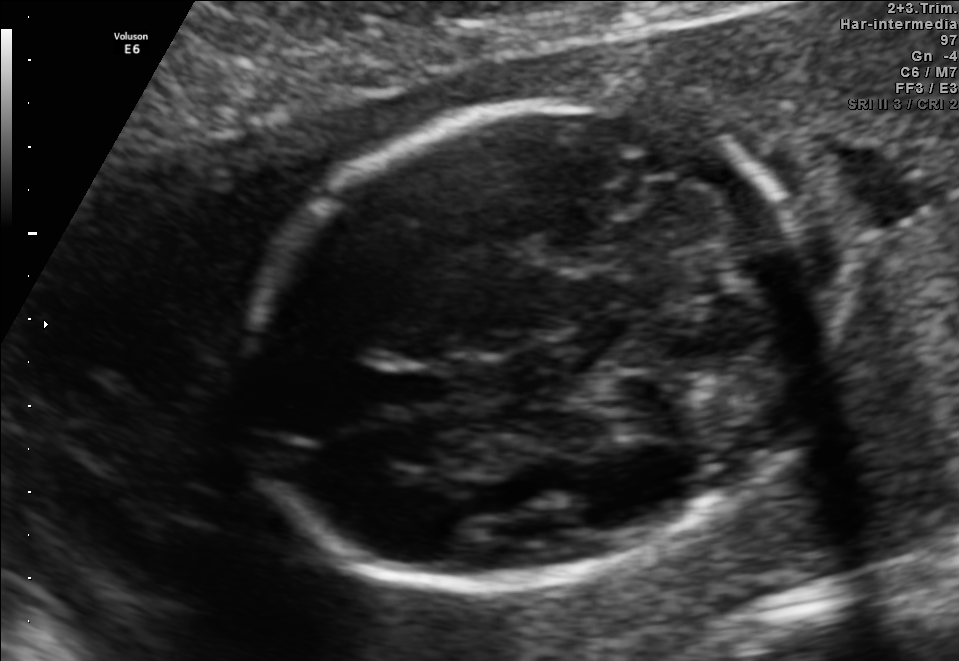
Classify this ultrasound image as one of these — fetal abdomen, fetal brain, fetal femur, fetal thorax, maternal cervix, or other. If it's fetal brain and one of the three standard brain planes (trans-thalamic, trans-cerebellum, trans-ventricular), name which.

Fetal brain (trans-cerebellum plane)